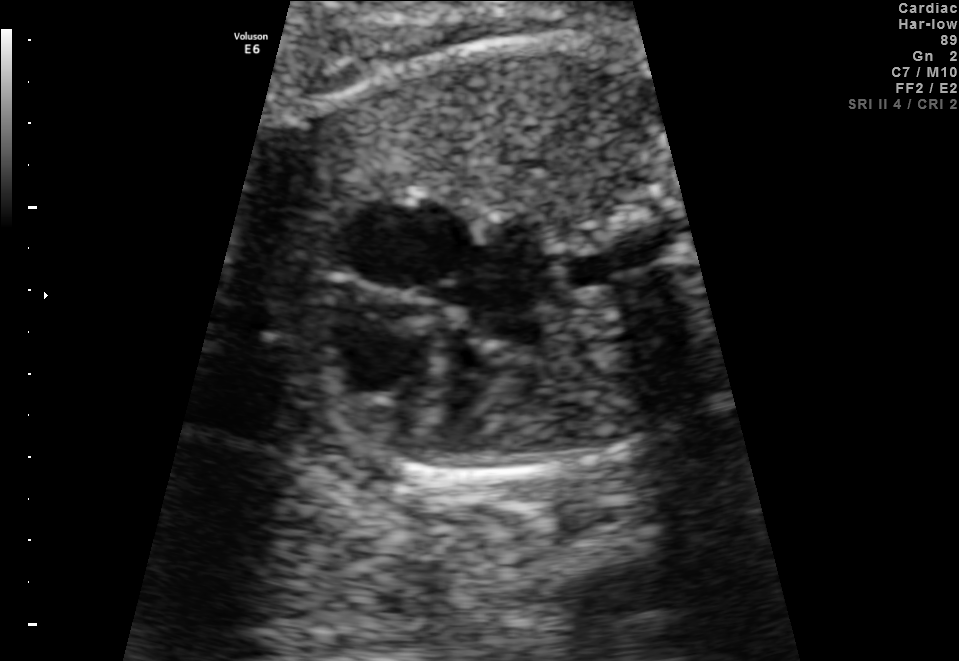
Identify the standard plane in this ultrasound image: fetal abdomen, fetal brain, fetal femur, fetal thorax, maternal cervix, or other. If it's fetal brain and one of the three standard brain planes (trans-thalamic, trans-cerebellum, trans-ventricular), name which.

Fetal thorax